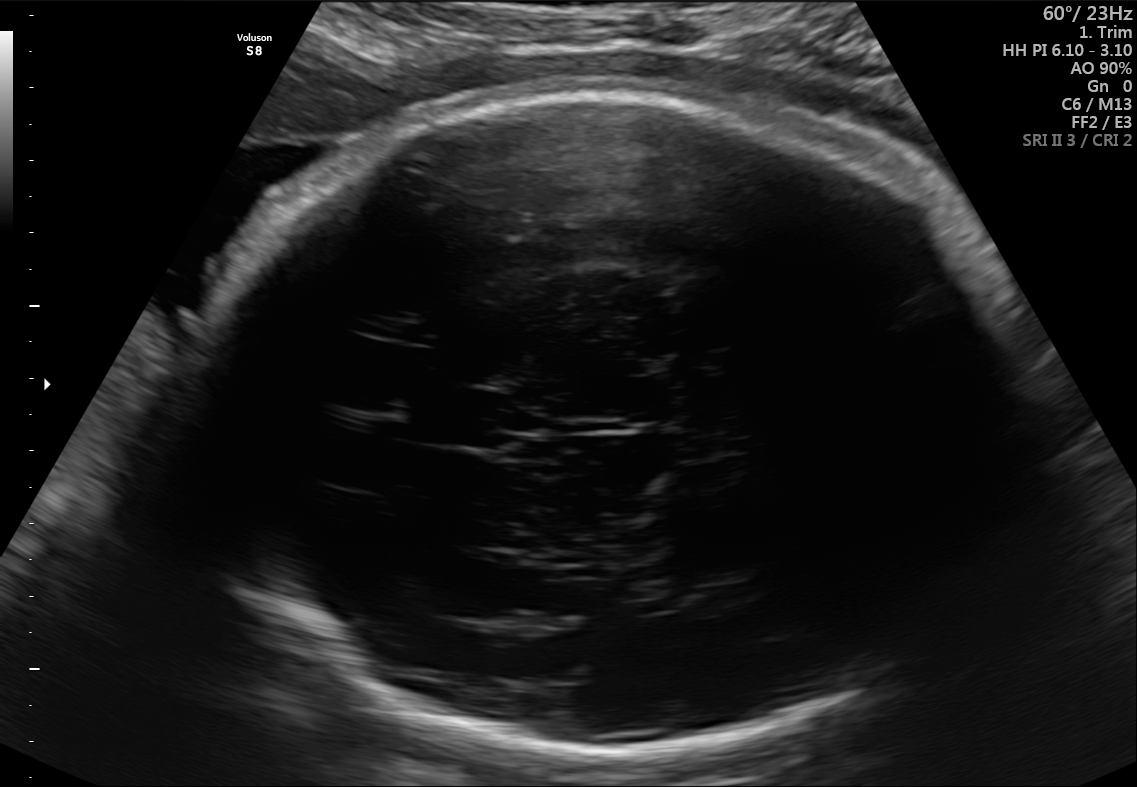
Fetal brain, trans-thalamic plane. Where is the cavum septum pellucidum?

CSP bounding box: [418,381,531,452]